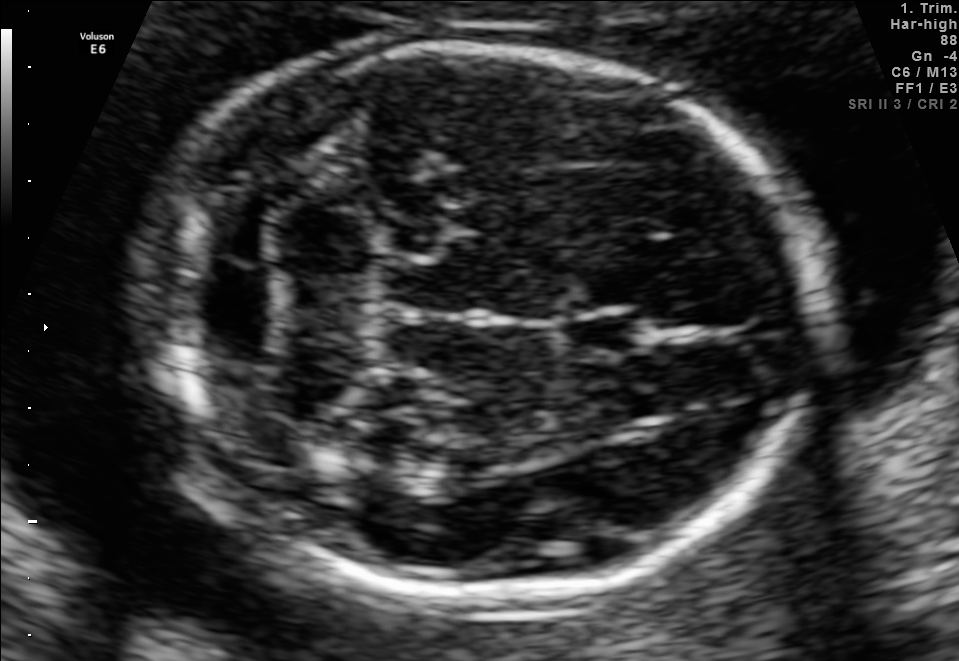
In this fetal brain, trans-cerebellum plane, give bounding boxes for the head outline, cavum septum pellucidum (CSP), and lateral ventricle (LV), where visible.

Head: [138,48,821,597]
CSP: [565,305,650,359]